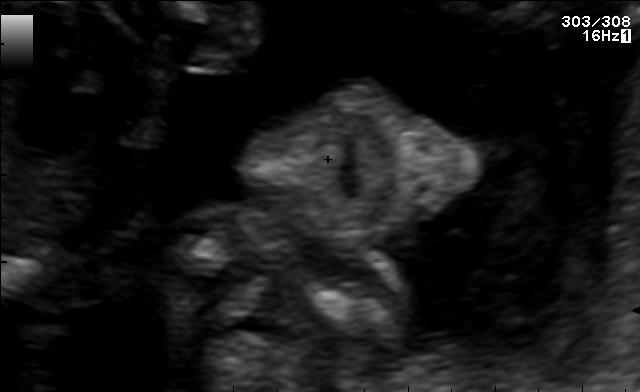
This is a 2D ultrasound frame. Does it show fetal abdomen, fetal brain, fetal femur, fetal thorax, maternal cervix, or other? If it's fetal brain and one of the three standard brain planes (trans-thalamic, trans-cerebellum, trans-ventricular), name which.

Other